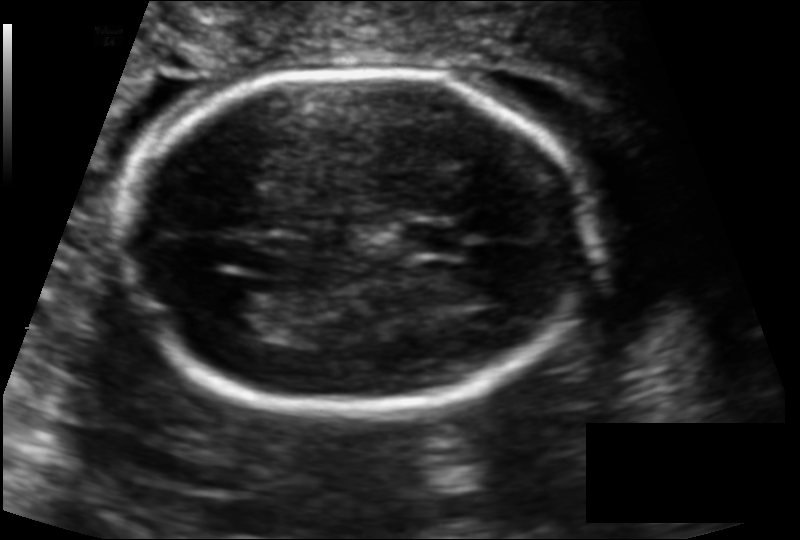
From this fetal ultrasound, estimate the head circumference (image width 97.4 mm).

Head circumference: 160.2 mm.